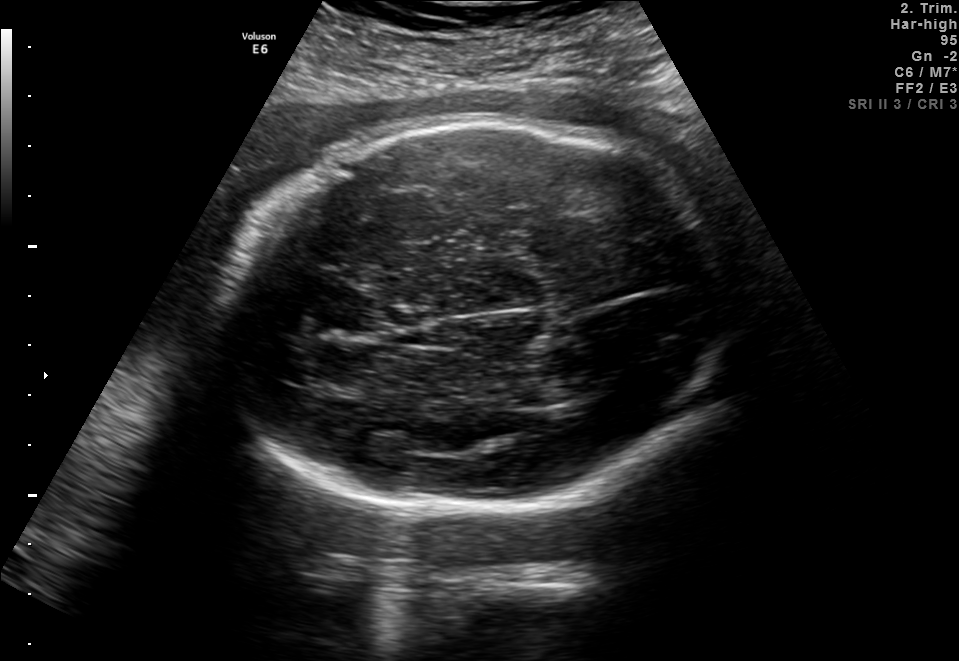
Fetal brain, trans-thalamic plane. Locate the lateral ventricle.

Lateral ventricle: [542,368,611,409]